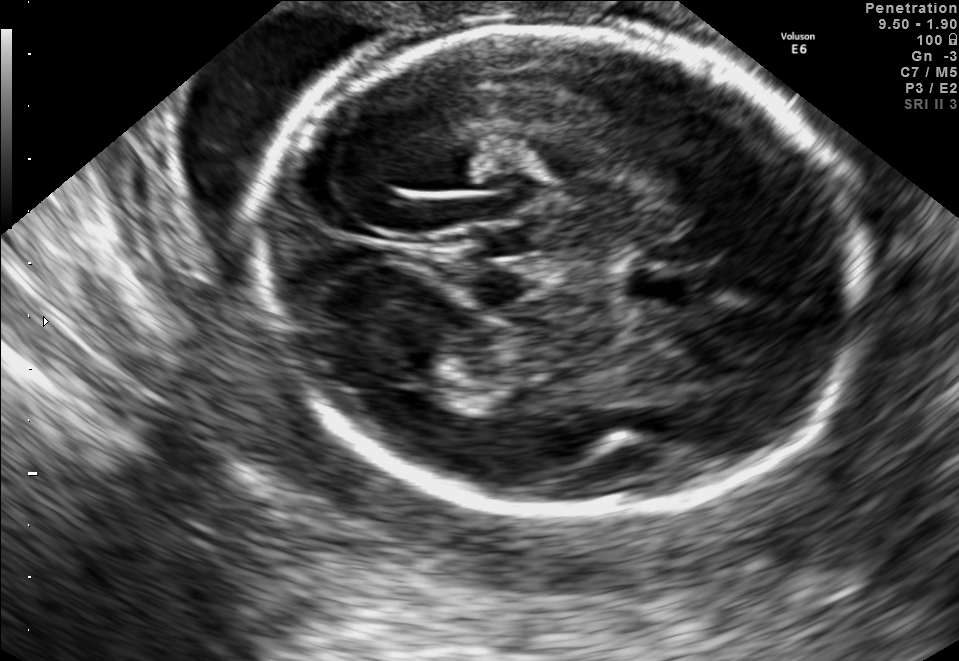
Fetal brain, trans-thalamic plane. Where is the fetal head?

Head bounding box: [258,23,861,512]